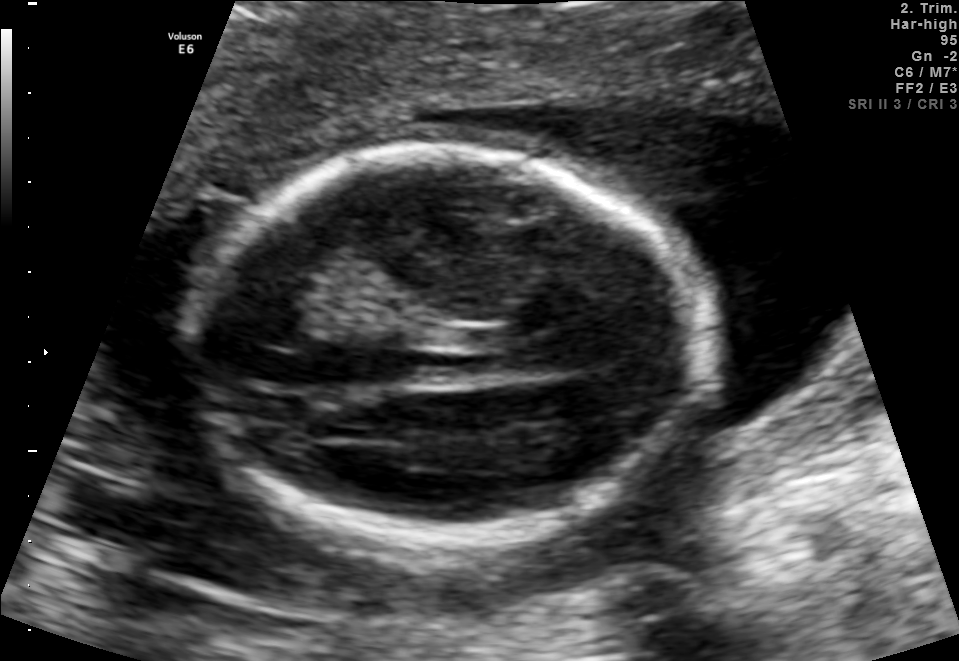
Fetal brain, trans-thalamic plane. Where is the fetal head?

Head bounding box: [182,147,703,538]